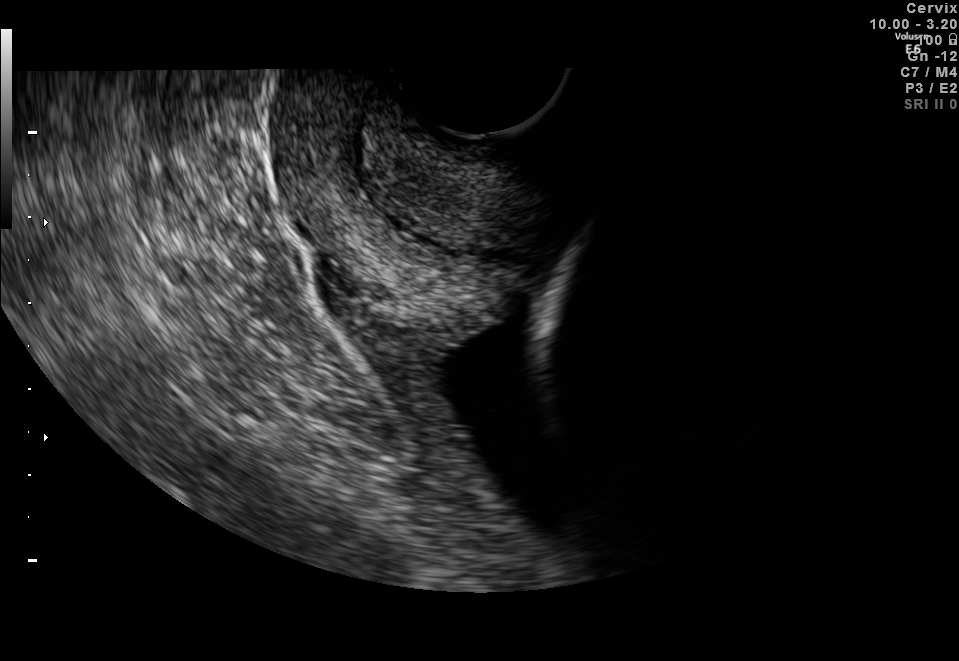
Classify this ultrasound image as one of these — fetal abdomen, fetal brain, fetal femur, fetal thorax, maternal cervix, or other. If it's fetal brain and one of the three standard brain planes (trans-thalamic, trans-cerebellum, trans-ventricular), name which.

Maternal cervix